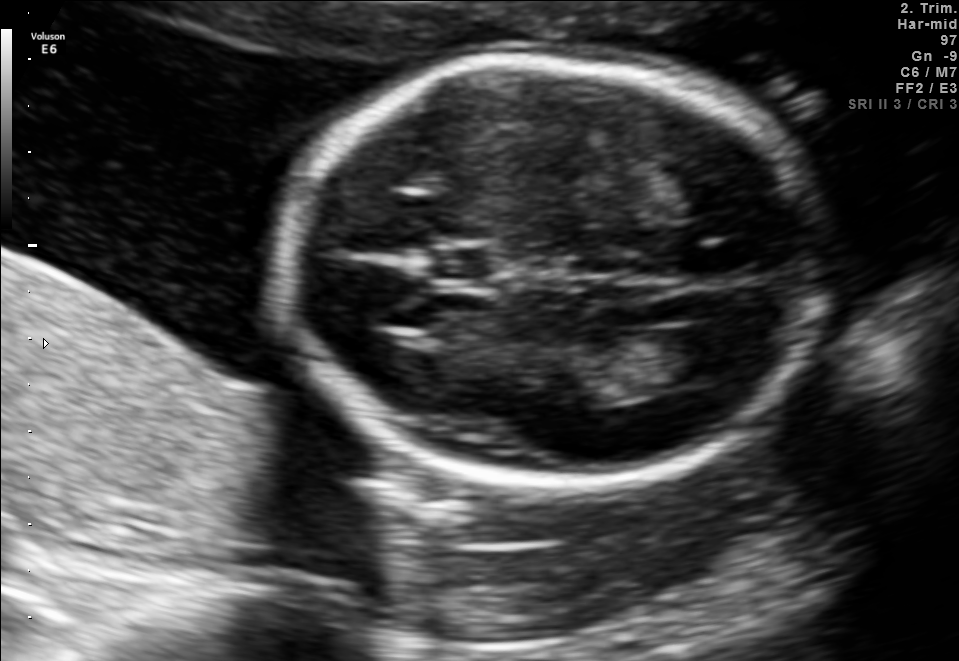
Fetal brain, trans-ventricular plane. Give [x1,y1,x2,y2] bounding boxes for each visible structure among: fetal head, CSP, LV.

Head: [268,50,843,495]
CSP: [434,250,488,277]
Lateral ventricle: [660,320,756,386]